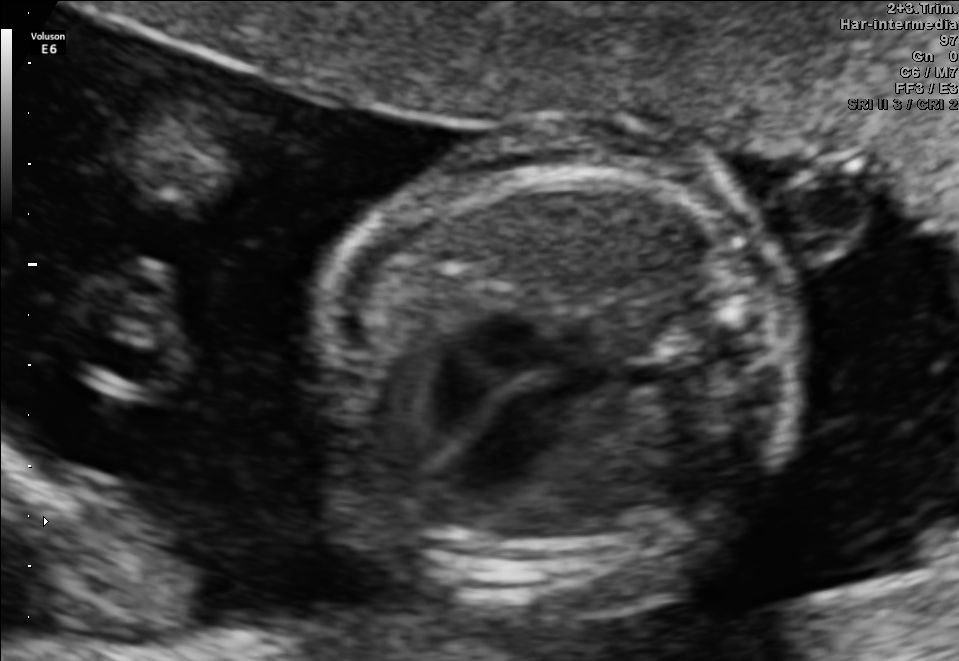
Which standard ultrasound plane is shown: fetal abdomen, fetal brain, fetal femur, fetal thorax, maternal cervix, or other? If it's fetal brain and one of the three standard brain planes (trans-thalamic, trans-cerebellum, trans-ventricular), name which.

Fetal thorax